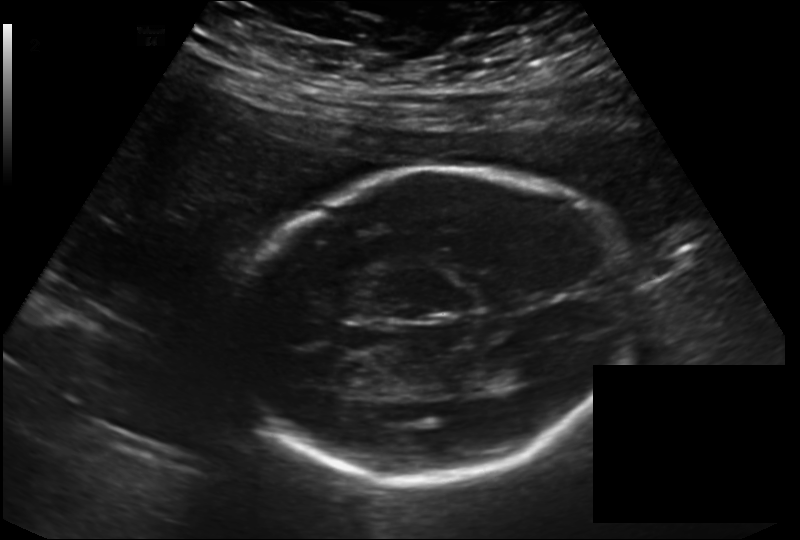
From this fetal ultrasound, estimate the head circumference (image width 158.6 mm).

Head circumference: 234.0 mm.